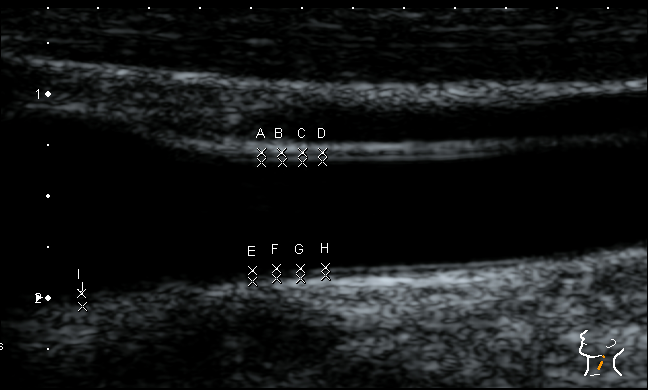
Classify this ultrasound image as one of these — fetal abdomen, fetal brain, fetal femur, fetal thorax, maternal cervix, or other. If it's fetal brain and one of the three standard brain planes (trans-thalamic, trans-cerebellum, trans-ventricular), name which.

Other